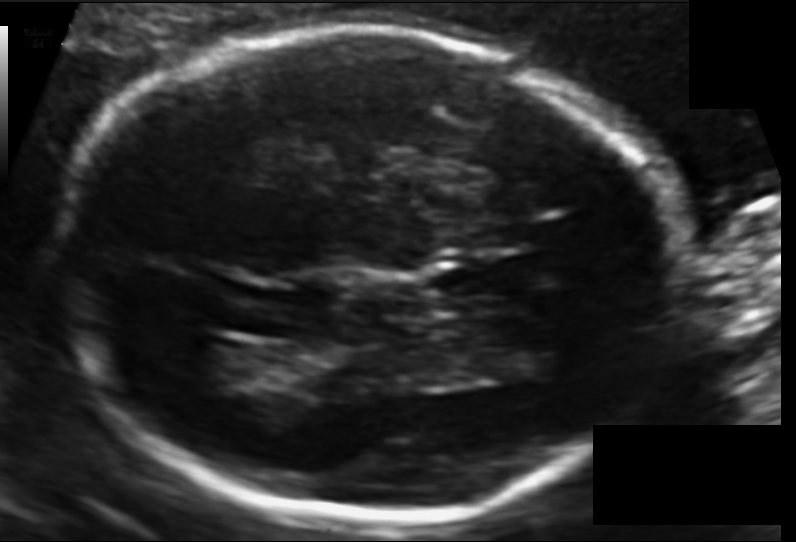
What is the fetal head circumference? Image width is 95.4 mm.

213.6 mm